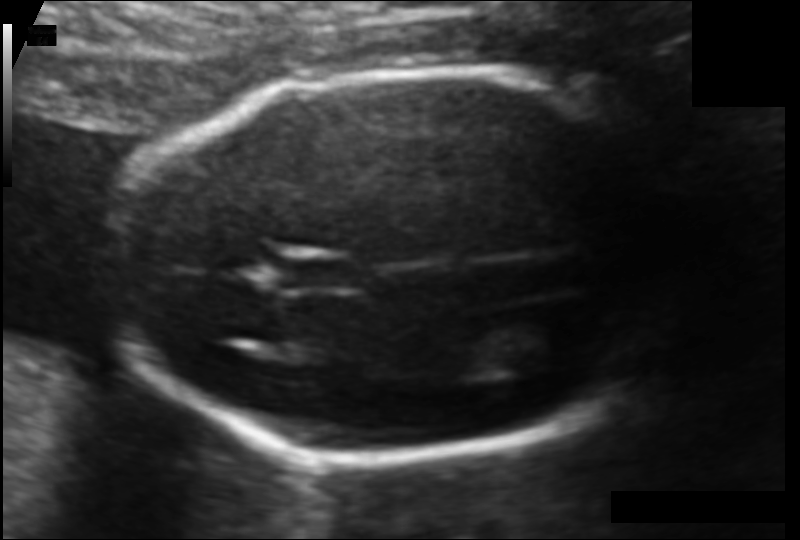
Fetal head ultrasound. Image width: 82.3 mm. Locate the cavum septum pellucidum.

CSP: [279,259,352,288]